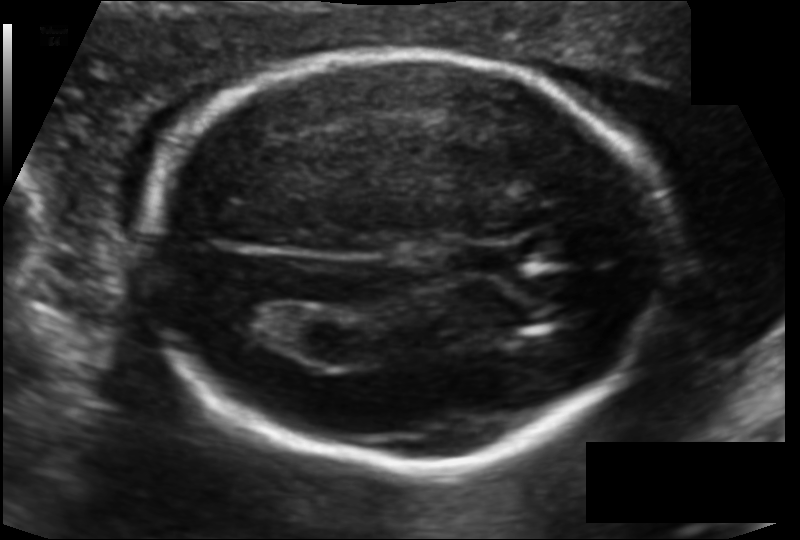
In this fetal head ultrasound, give the bounding box of the fetal head. Image width: 91.7 mm.

[143,54,668,466]